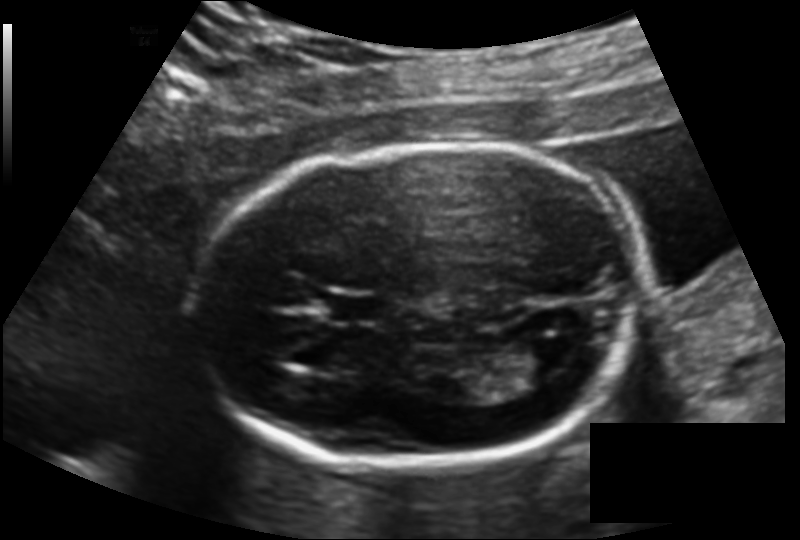
In this fetal head ultrasound, give bounding boxes for the head outline, cavum septum pellucidum (CSP), and lateral ventricle (LV), where visible. Image width: 109.3 mm.

Head: [188,145,644,466]
CSP: [327,296,381,323]
Lateral ventricle: [510,322,585,387]